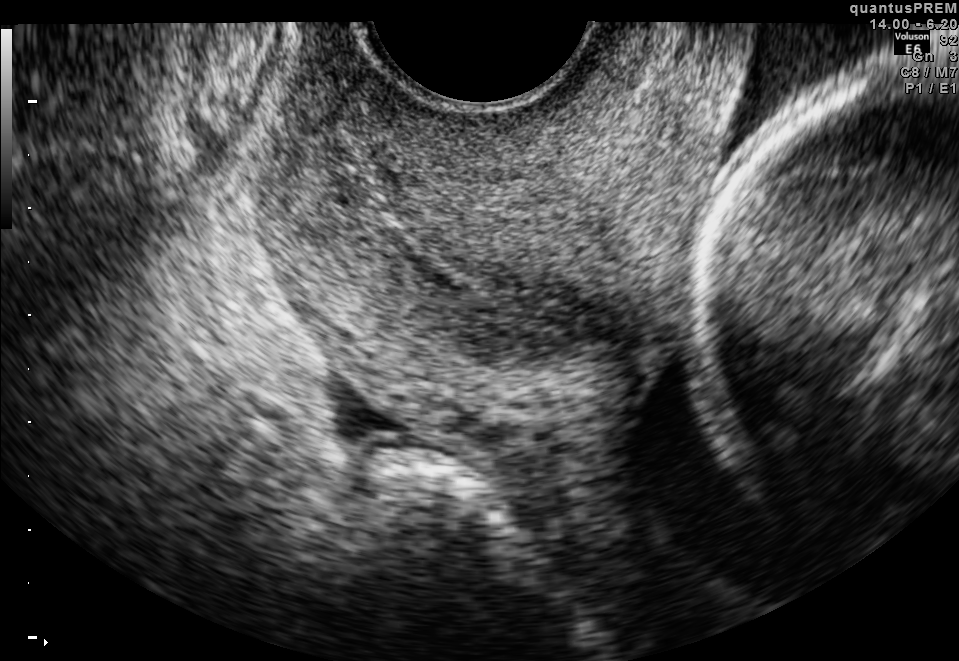
Classify this ultrasound image as one of these — fetal abdomen, fetal brain, fetal femur, fetal thorax, maternal cervix, or other. If it's fetal brain and one of the three standard brain planes (trans-thalamic, trans-cerebellum, trans-ventricular), name which.

Maternal cervix